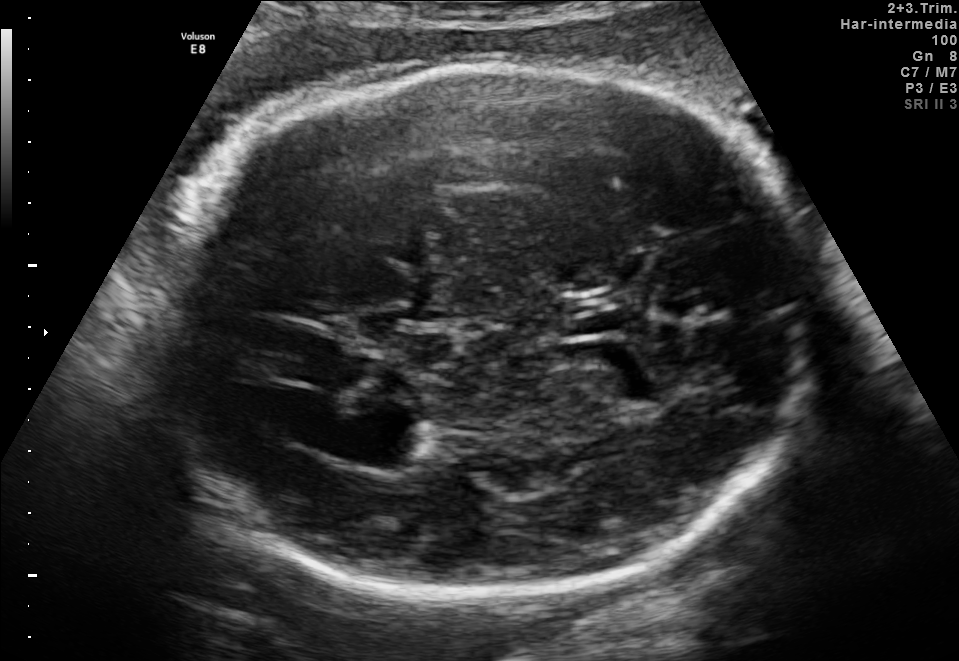
Fetal brain, trans-thalamic plane. Give [x1,y1,x2,y2] bounding boxes for each visible structure among: fetal head, CSP, LV.

Head: [144,64,815,595]
Lateral ventricle: [361,417,434,466]